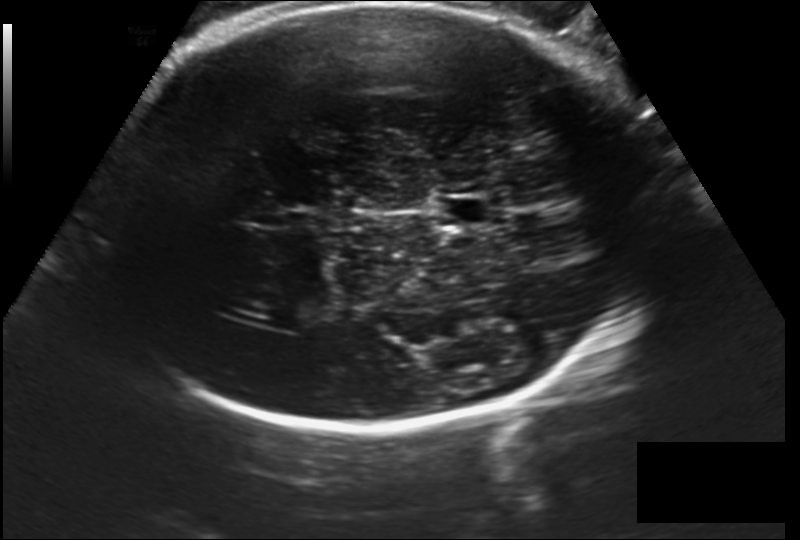
Fetal head ultrasound. Image width: 162.0 mm. Give [x1,y1,x2,y2] bounding boxes for each visible structure among: fetal head, CSP, LV.

Head: [106,2,661,428]
CSP: [434,194,490,228]